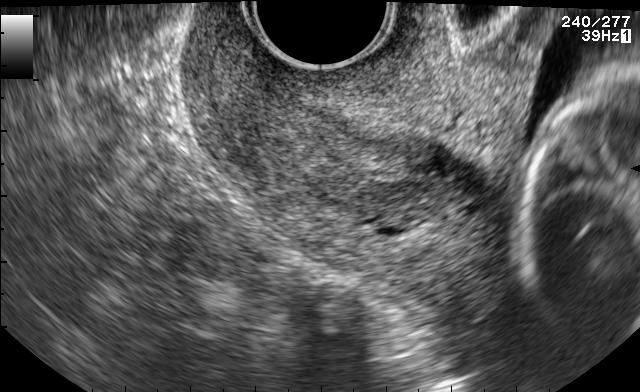
Which standard ultrasound plane is shown: fetal abdomen, fetal brain, fetal femur, fetal thorax, maternal cervix, or other? If it's fetal brain and one of the three standard brain planes (trans-thalamic, trans-cerebellum, trans-ventricular), name which.

Maternal cervix